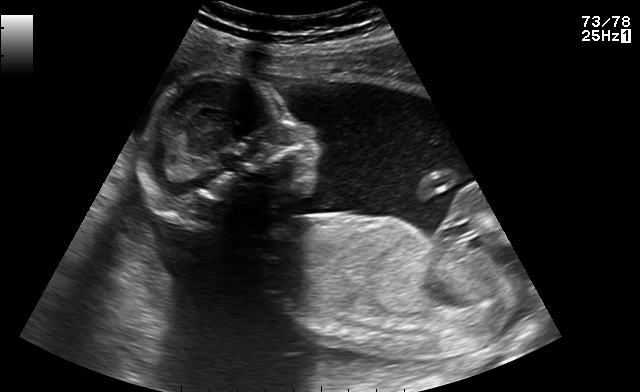
Identify the standard plane in this ultrasound image: fetal abdomen, fetal brain, fetal femur, fetal thorax, maternal cervix, or other. If it's fetal brain and one of the three standard brain planes (trans-thalamic, trans-cerebellum, trans-ventricular), name which.

Other